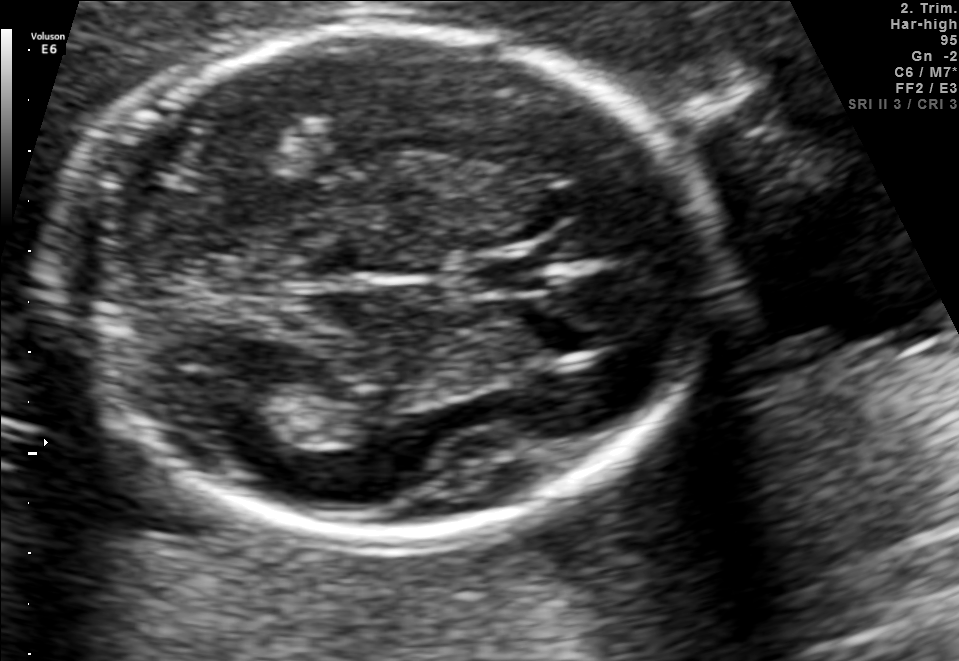
Fetal brain, trans-thalamic plane. Locate the fetal head and, if visible, the cavum septum pellucidum (CSP) and lateral ventricle (LV). Give bounding boxes as [x1,y1,x2,y2].

Head: [59,23,708,540]
CSP: [464,254,550,295]
Lateral ventricle: [217,384,319,447]